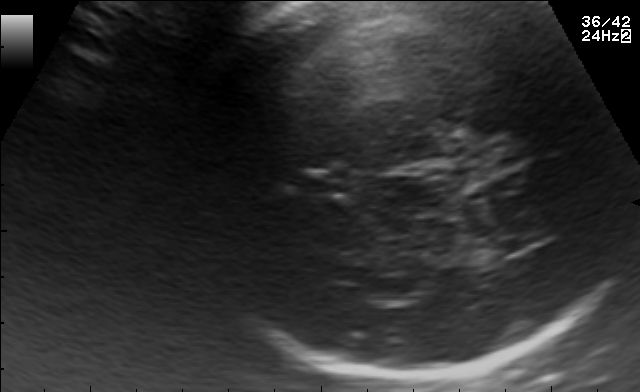
Fetal brain, trans-thalamic plane. Where is the cavum septum pellucidum?

CSP bounding box: [296,172,349,194]